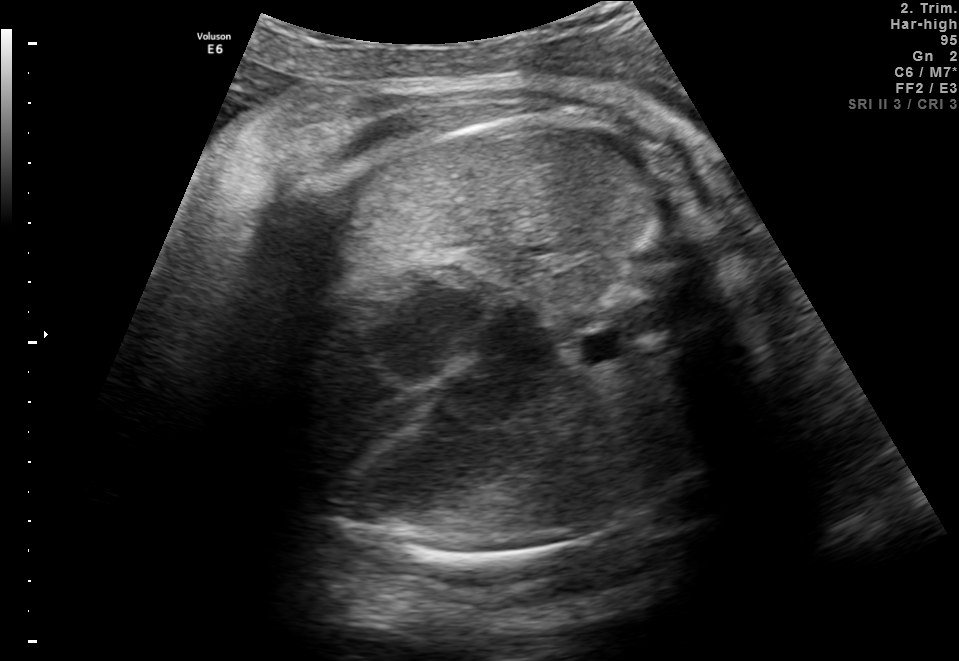
This is a 2D ultrasound frame. Does it show fetal abdomen, fetal brain, fetal femur, fetal thorax, maternal cervix, or other? If it's fetal brain and one of the three standard brain planes (trans-thalamic, trans-cerebellum, trans-ventricular), name which.

Fetal thorax